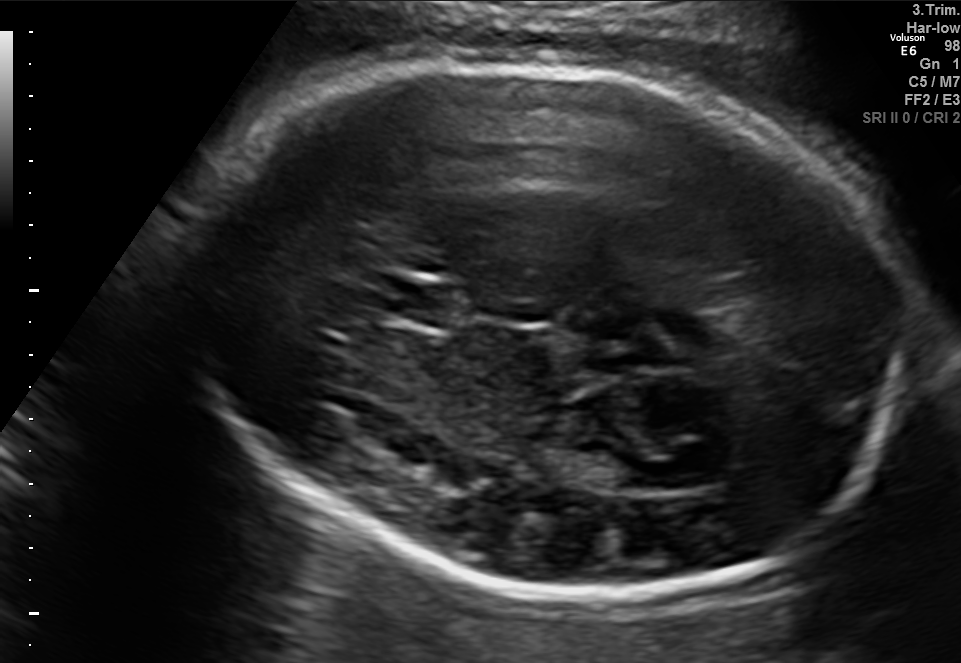
In this fetal brain, trans-thalamic plane, give the bounding box of the cavum septum pellucidum.

[377,277,473,331]